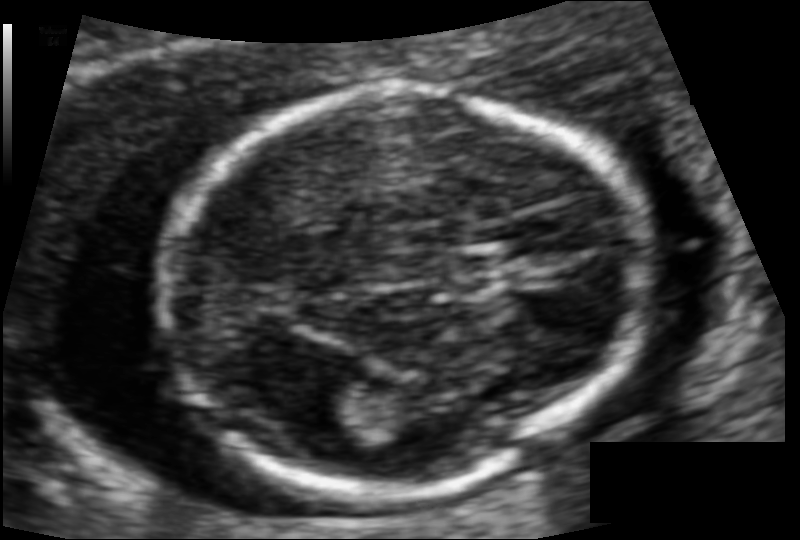
In this fetal head ultrasound, give bounding boxes for the head outline, cavum septum pellucidum (CSP), and lateral ventricle (LV), where visible. Image width: 66.5 mm.

Head: [164,87,637,493]